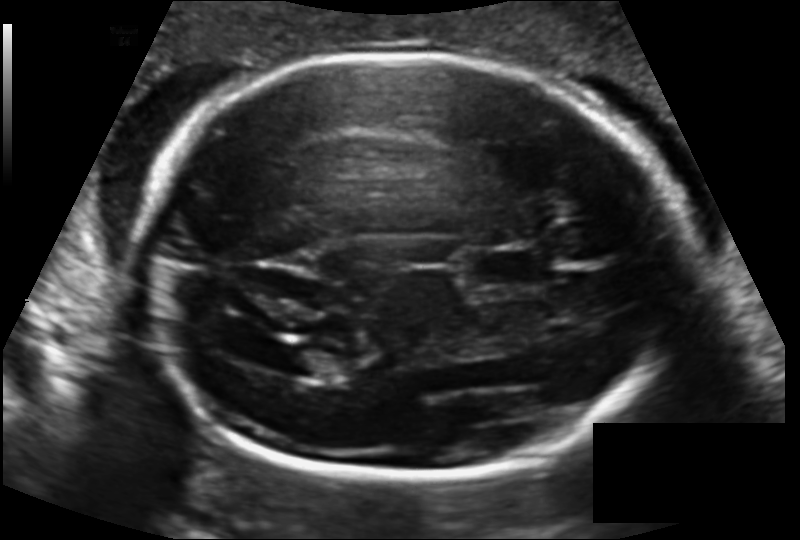
What is the fetal head circumference? Image width is 112.0 mm.

219.8 mm